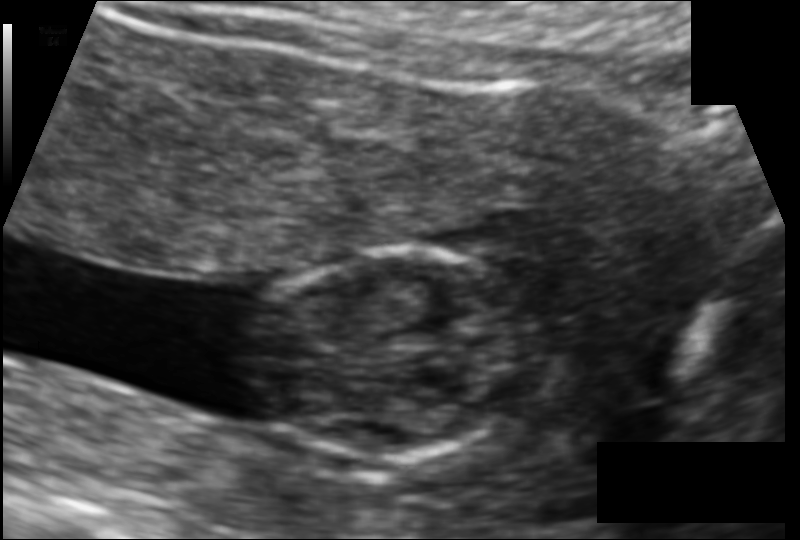
Fetal head ultrasound. Image width: 84.2 mm. Locate the fetal head.

Head: [252,250,523,463]